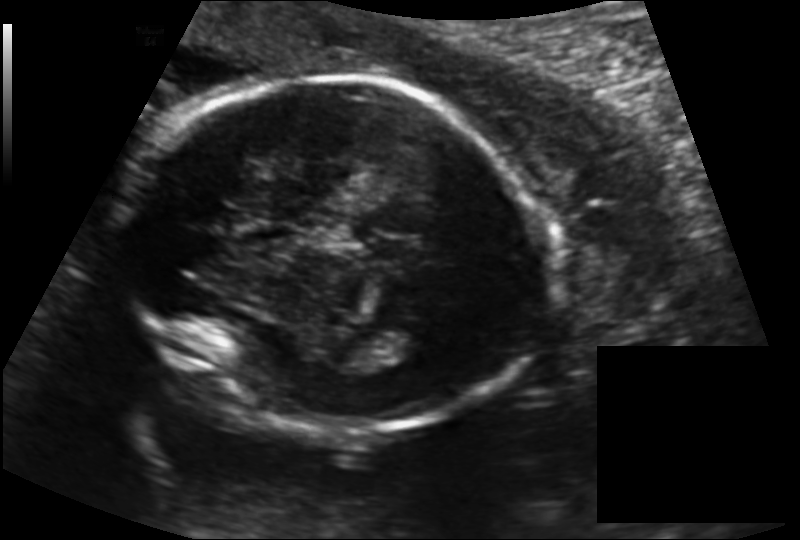
Fetal head ultrasound. Image width: 116.1 mm. Give [x1,y1,x2,y2] bounding boxes for each visible structure among: fetal head, CSP, LV.

Head: [123,78,550,433]